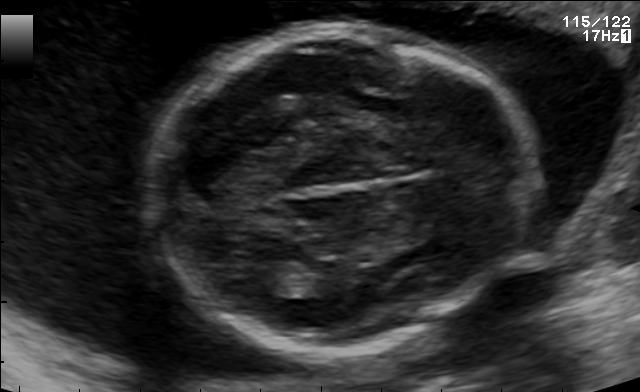
Fetal brain, trans-thalamic plane. Give [x1,y1,x2,y2] bounding boxes for each visible structure among: fetal head, CSP, LV.

Head: [153,27,543,347]